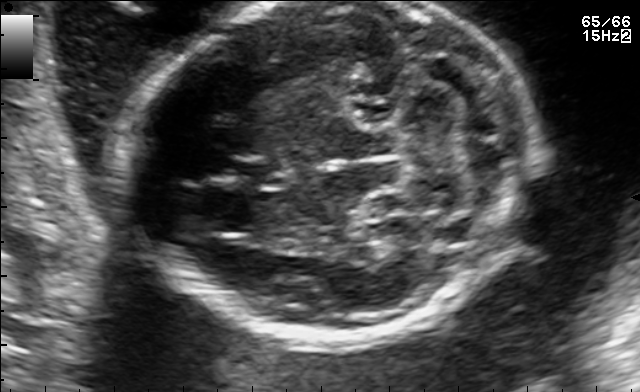
Fetal brain, trans-cerebellum plane. Where is the fetal head?

Head bounding box: [129,2,542,343]